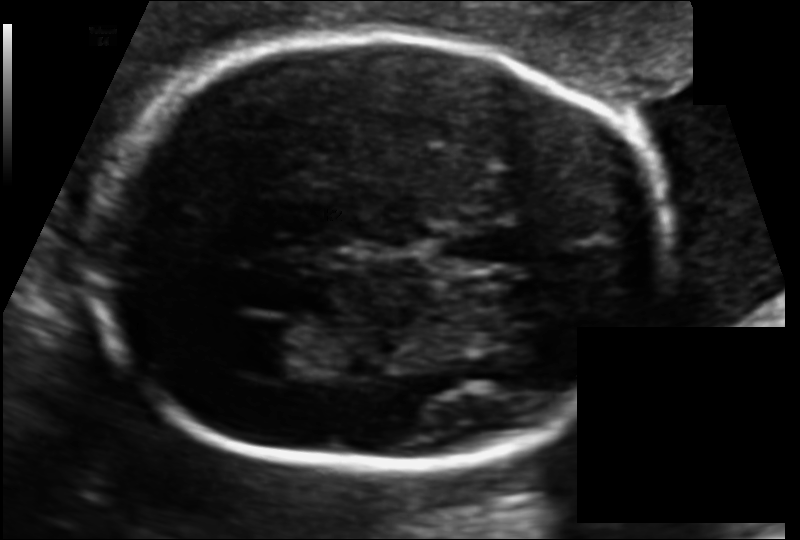
In this fetal head ultrasound, give bounding boxes for the head outline, cavum septum pellucidum (CSP), and lateral ventricle (LV), where visible. Image width: 89.0 mm.

Head: [88,37,679,469]
CSP: [440,216,530,272]
Lateral ventricle: [224,317,316,381]